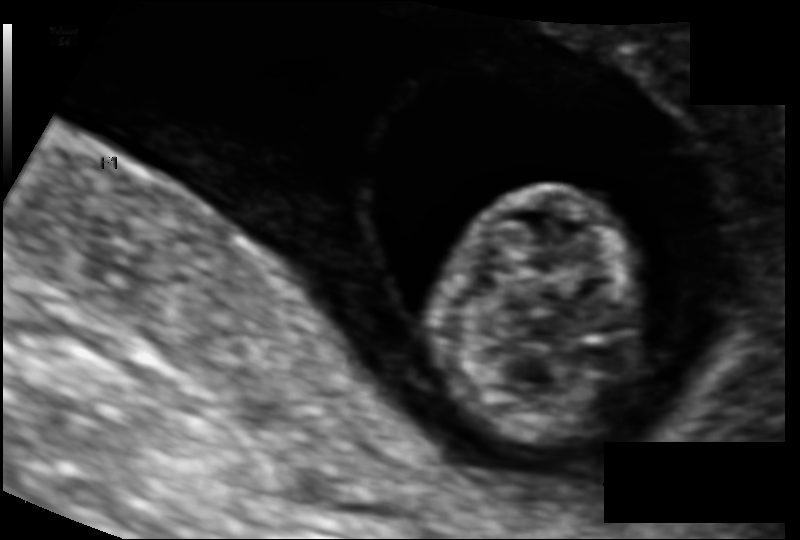
In this fetal head ultrasound, give the bounding box of the fetal head. Image width: 75.4 mm.

[435,185,643,444]